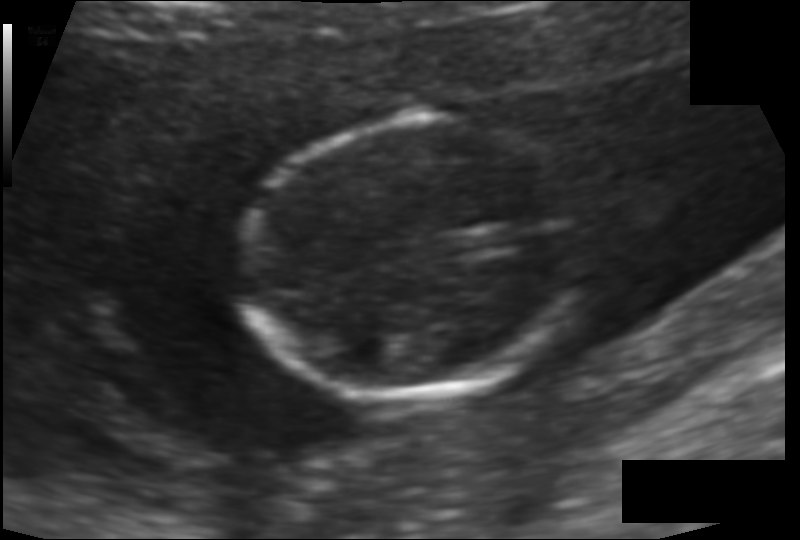
Measure the fetal head circumference shown in this ultrasound image. Image width: 77.6 mm.

Head circumference: 99.4 mm.